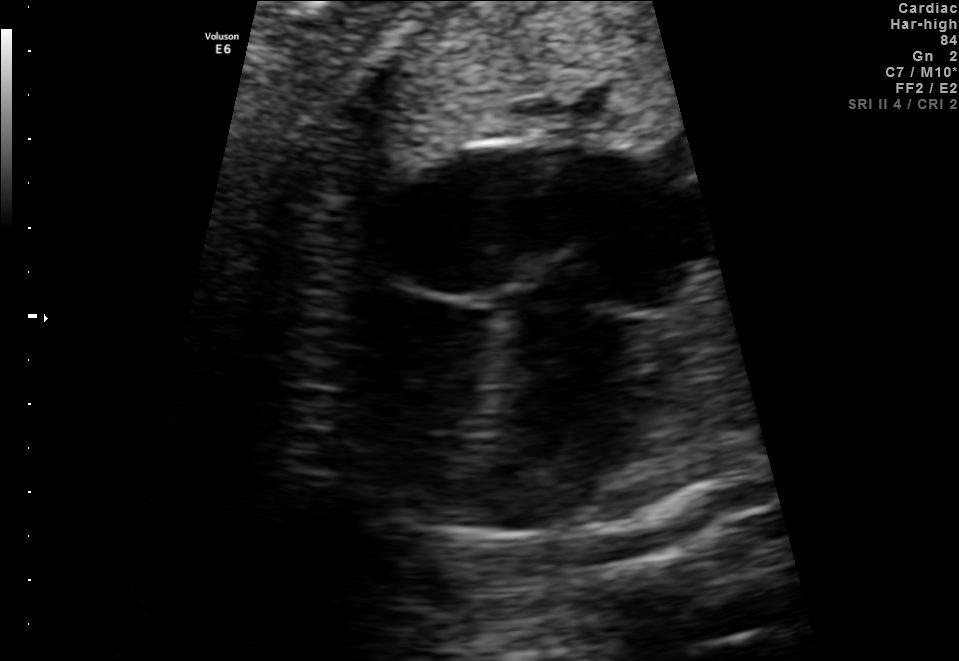
Classify this ultrasound image as one of these — fetal abdomen, fetal brain, fetal femur, fetal thorax, maternal cervix, or other. If it's fetal brain and one of the three standard brain planes (trans-thalamic, trans-cerebellum, trans-ventricular), name which.

Fetal thorax